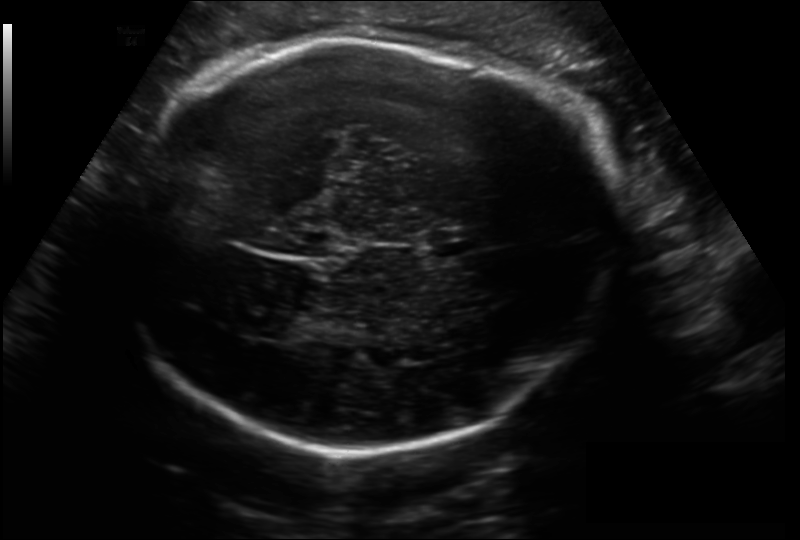
Fetal head ultrasound. Image width: 164.9 mm. Where is the cavum septum pellucidum?

CSP bounding box: [427,225,480,259]